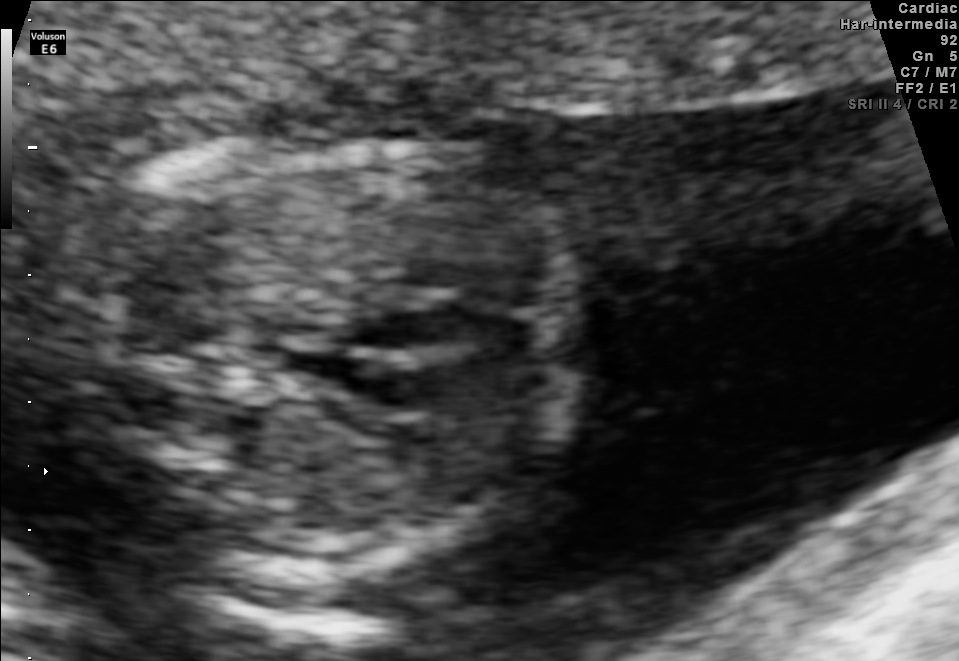
This is a 2D ultrasound frame. Does it show fetal abdomen, fetal brain, fetal femur, fetal thorax, maternal cervix, or other? If it's fetal brain and one of the three standard brain planes (trans-thalamic, trans-cerebellum, trans-ventricular), name which.

Other